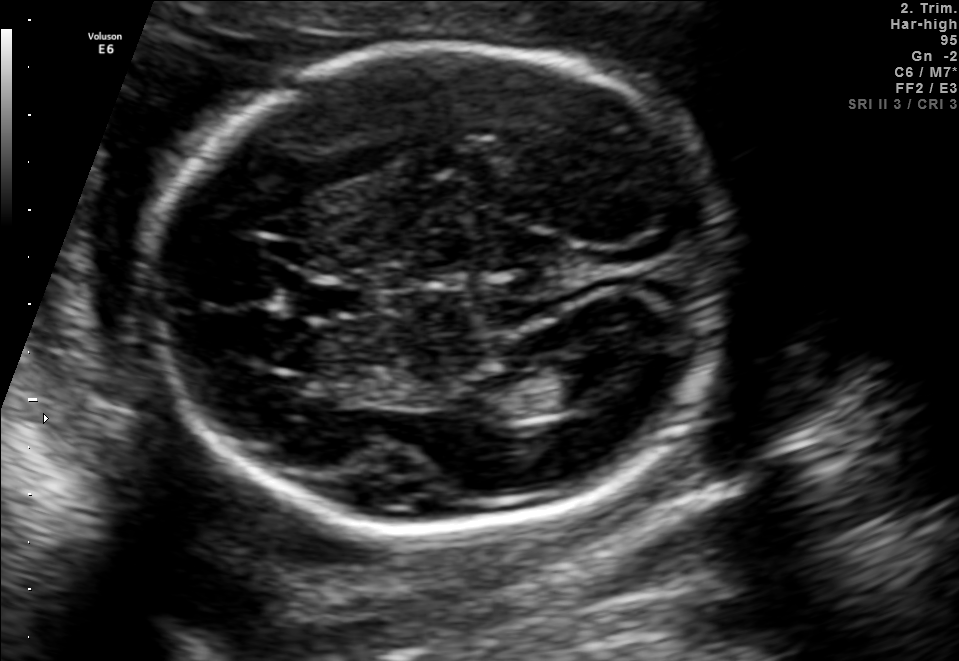
Fetal brain, trans-ventricular plane. Locate the lateral ventricle.

Lateral ventricle: [536,343,641,416]